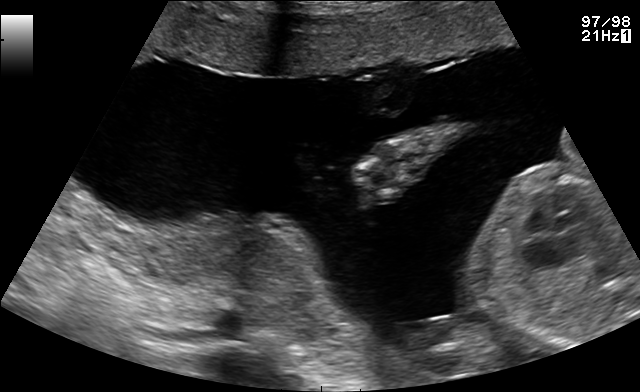
Which standard ultrasound plane is shown: fetal abdomen, fetal brain, fetal femur, fetal thorax, maternal cervix, or other? If it's fetal brain and one of the three standard brain planes (trans-thalamic, trans-cerebellum, trans-ventricular), name which.

Other